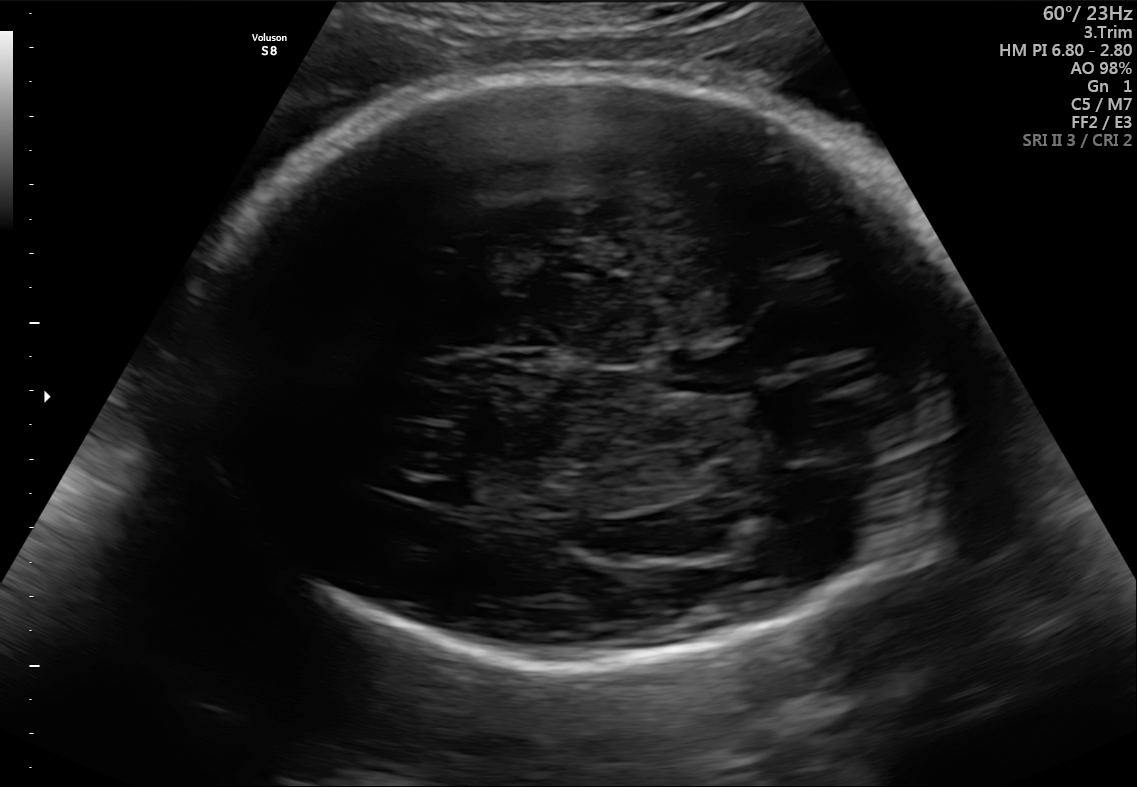
In this fetal brain, trans-thalamic plane, give the bounding box of the fetal head.

[180,73,964,669]